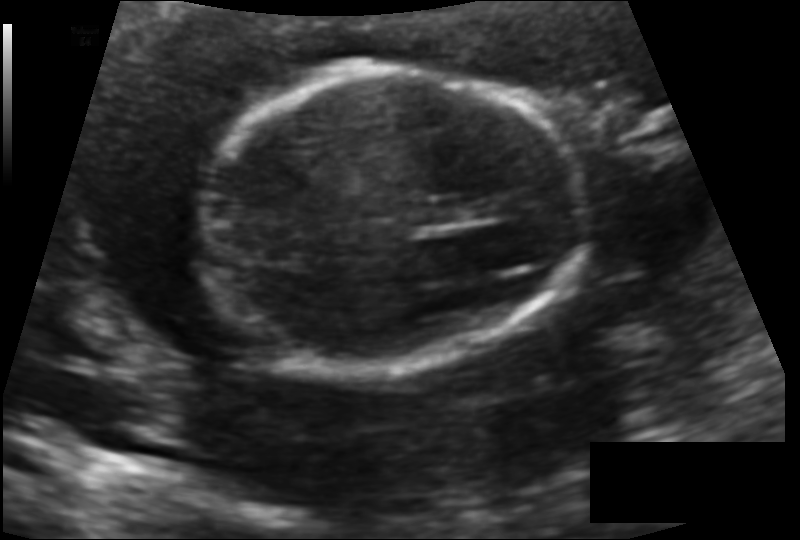
From this fetal ultrasound, estimate the head circumference (image width 90.0 mm).

Head circumference: 123.3 mm.